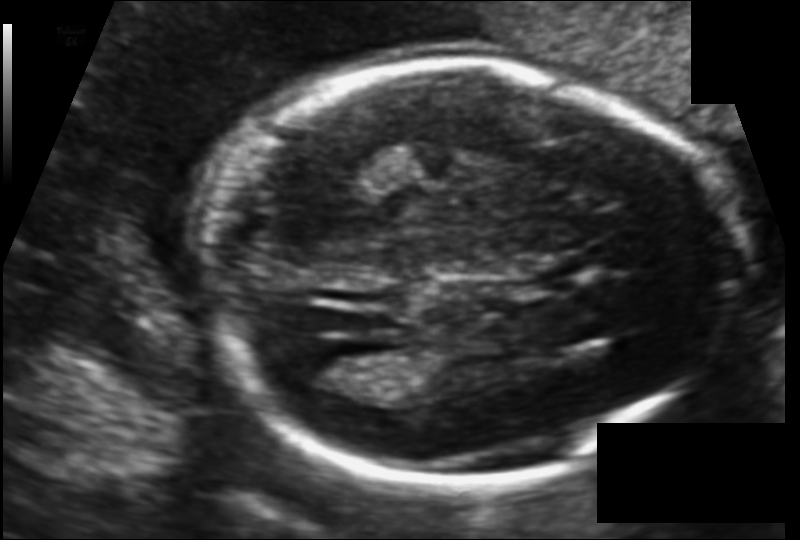
From this fetal ultrasound, estimate the head circumference (image width 93.1 mm).

Head circumference: 177.9 mm.